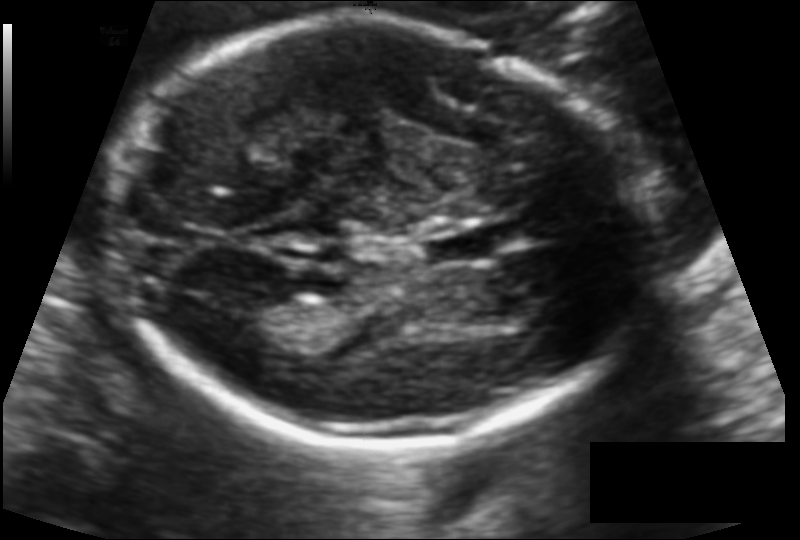
Fetal head ultrasound. Image width: 90.9 mm. Locate the lateral ventricle.

Lateral ventricle: [231,287,309,345]